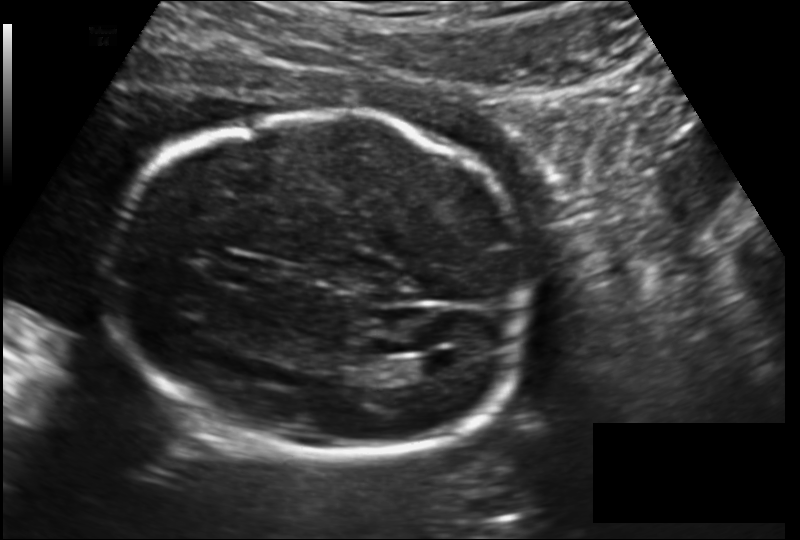
Estimate the fetal head circumference from this 2D ultrasound. Image width: 125.8 mm.

Head circumference: 192.6 mm.